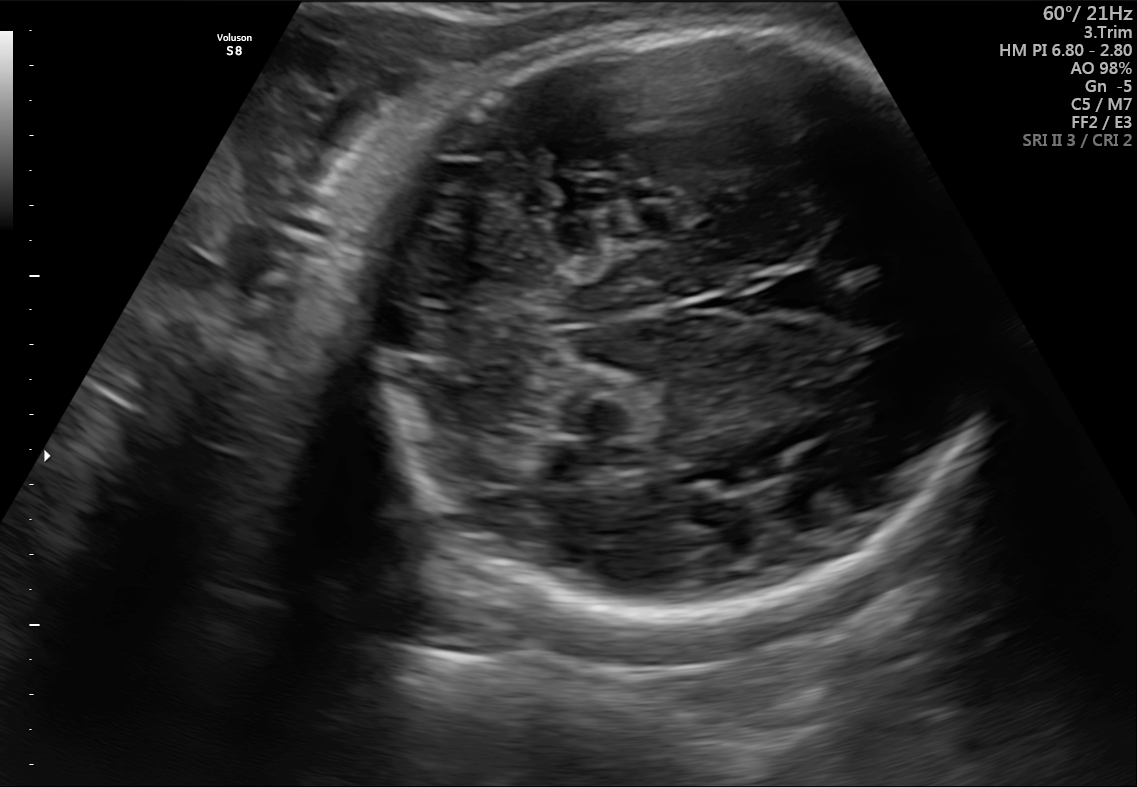
Fetal brain, trans-cerebellum plane. Locate the cavum septum pellucidum.

CSP: [761,262,841,319]